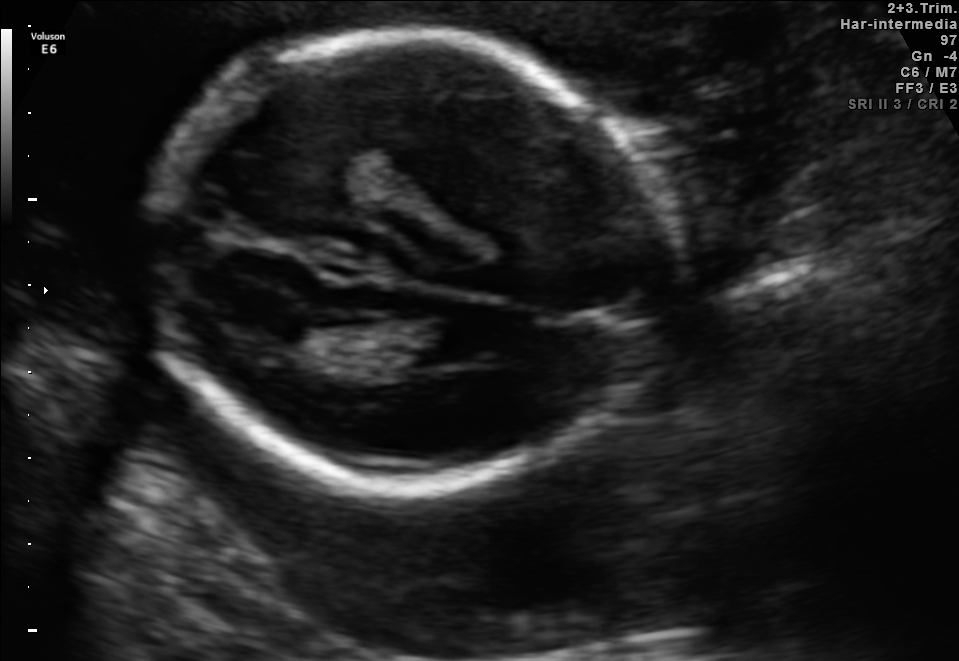
In this fetal brain, trans-ventricular plane, give the bounding box of the fetal head.

[134,24,679,501]